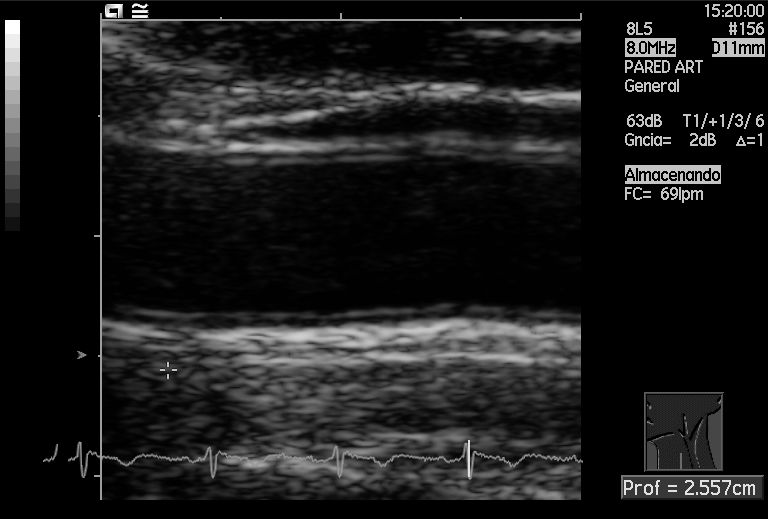
This is a 2D ultrasound frame. Does it show fetal abdomen, fetal brain, fetal femur, fetal thorax, maternal cervix, or other? If it's fetal brain and one of the three standard brain planes (trans-thalamic, trans-cerebellum, trans-ventricular), name which.

Other